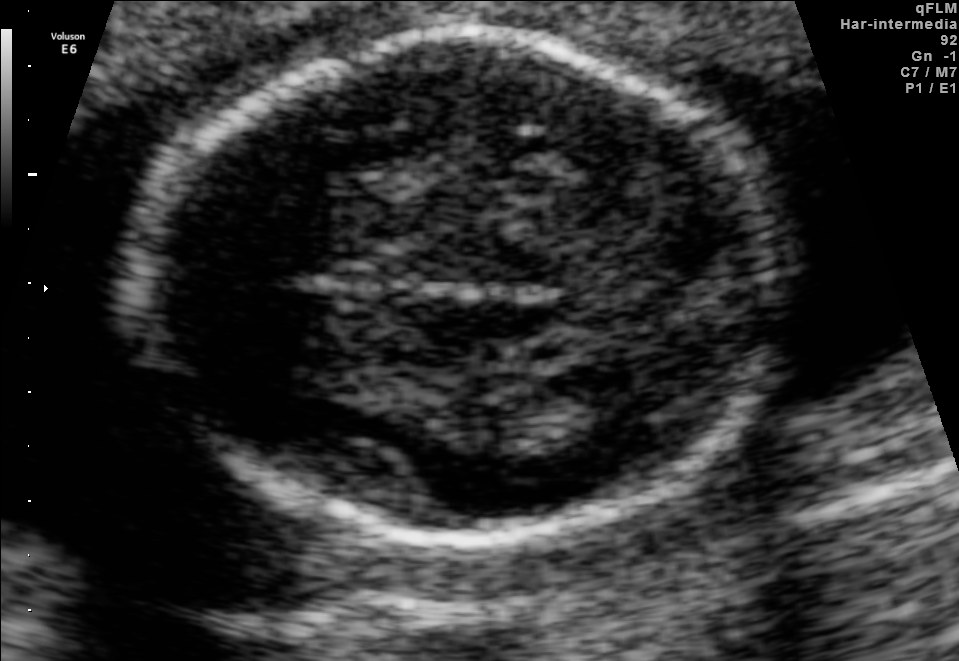
Fetal brain, trans-thalamic plane. Where is the fetal head?

Head bounding box: [130,30,785,541]